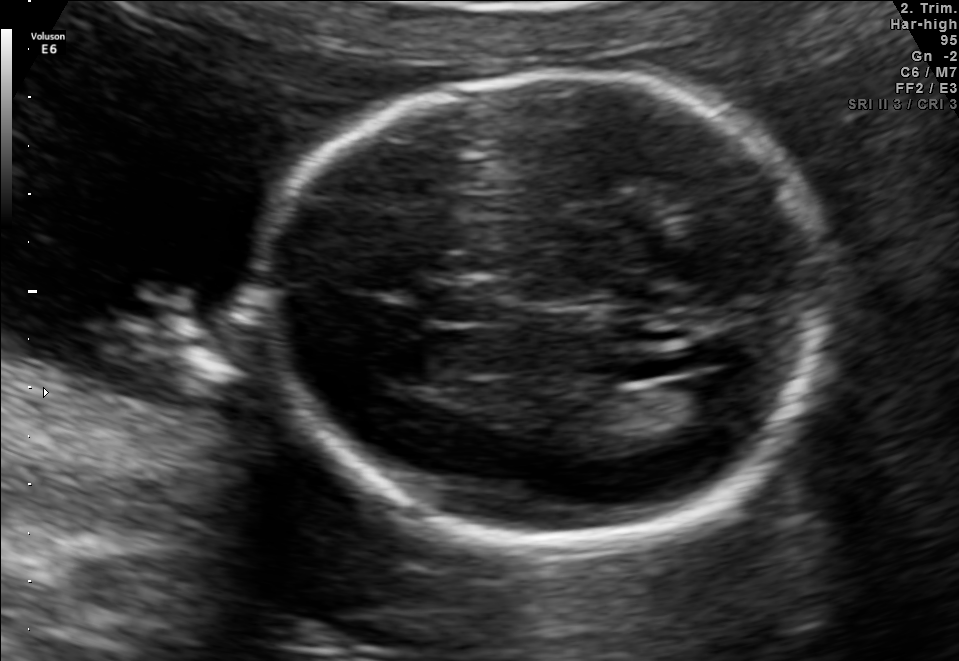
Fetal brain, trans-ventricular plane. Give [x1,y1,x2,y2] bounding boxes for each visible structure among: fetal head, CSP, LV.

Head: [244,65,855,556]
CSP: [427,290,497,323]
Lateral ventricle: [670,369,750,431]